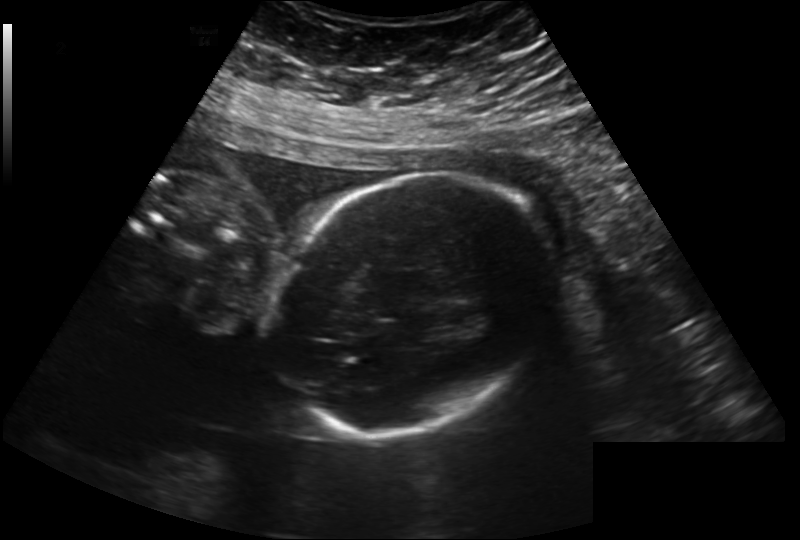
Fetal head ultrasound. Image width: 177.4 mm. Where is the fetal head?

Head bounding box: [271,171,546,436]